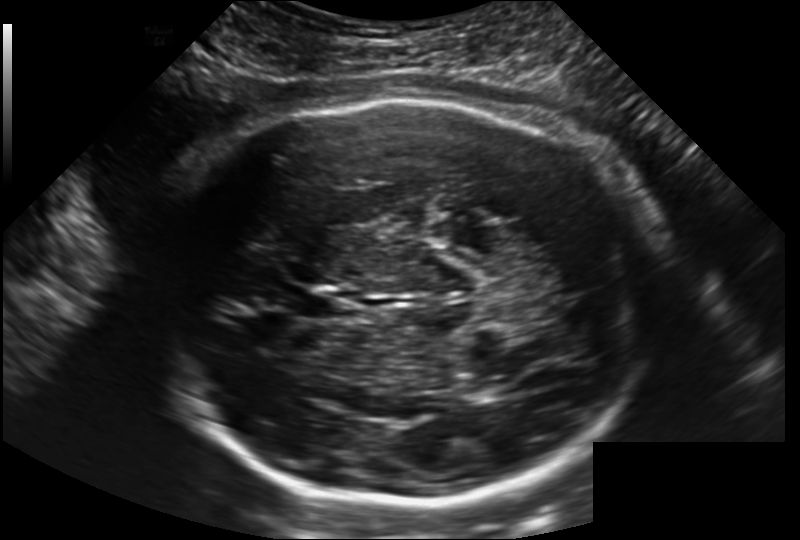
Fetal head ultrasound. Image width: 161.6 mm. Locate the fetal head.

Head: [160,97,655,507]